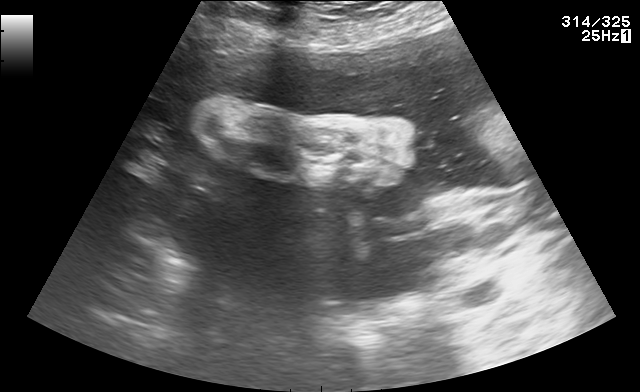
Identify the standard plane in this ultrasound image: fetal abdomen, fetal brain, fetal femur, fetal thorax, maternal cervix, or other. If it's fetal brain and one of the three standard brain planes (trans-thalamic, trans-cerebellum, trans-ventricular), name which.

Other